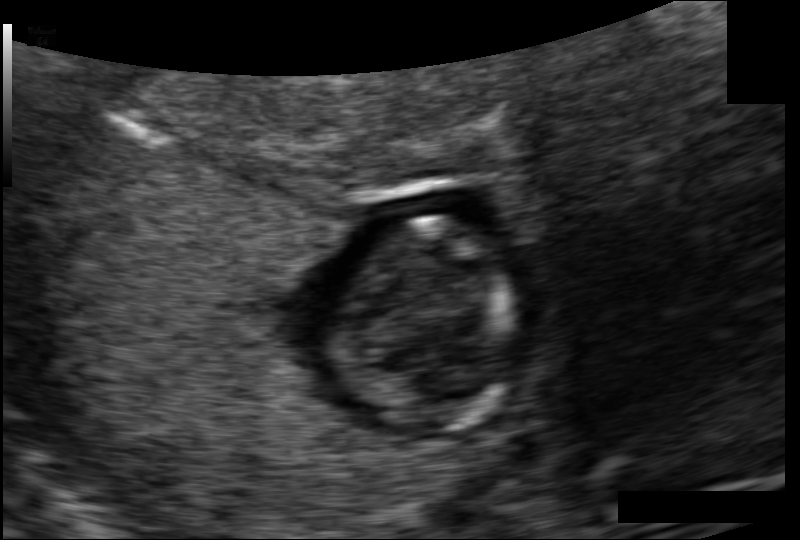
Fetal head ultrasound. Image width: 78.5 mm. Locate the fetal head and, if visible, the cavum septum pellucidum (CSP) and lateral ventricle (LV). Give bounding boxes as [x1,y1,x2,y2].

Head: [342,219,513,429]